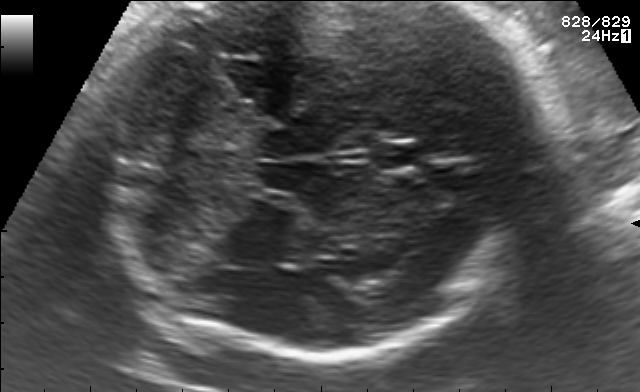
In this fetal brain, trans-cerebellum plane, give the bounding box of the cavum septum pellucidum.

[372,140,420,171]